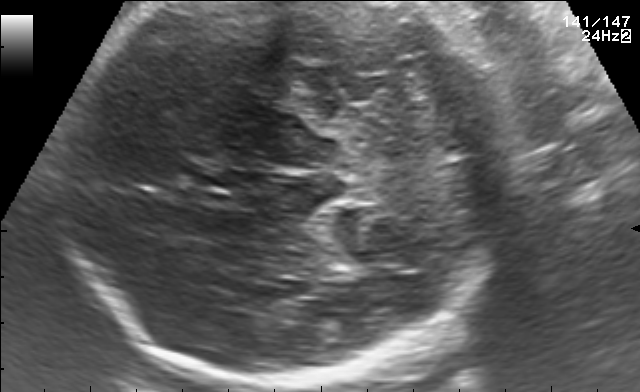
Fetal brain, trans-cerebellum plane. Locate the fetal head.

Head: [67,4,498,385]